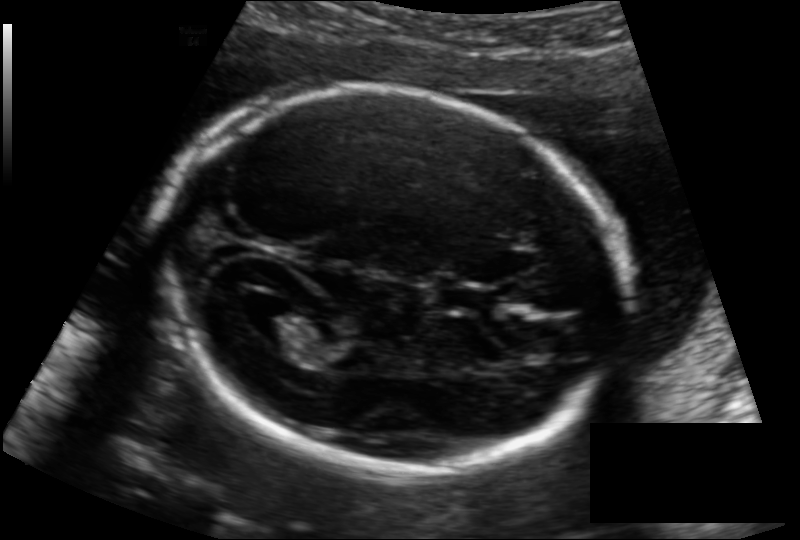
Fetal head ultrasound. Image width: 106.5 mm. Locate the fetal head.

Head: [162,89,625,472]